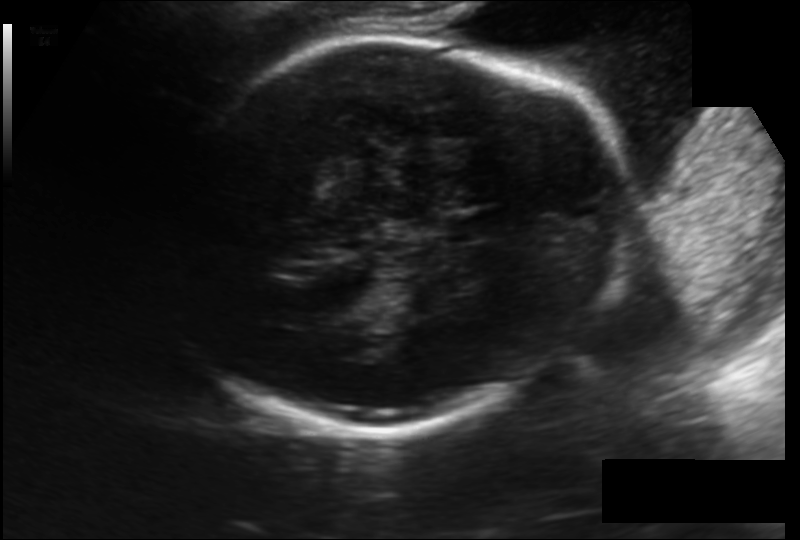
Estimate the fetal head circumference from this 2D ultrasound. Image width: 139.5 mm.

Head circumference: 244.8 mm.